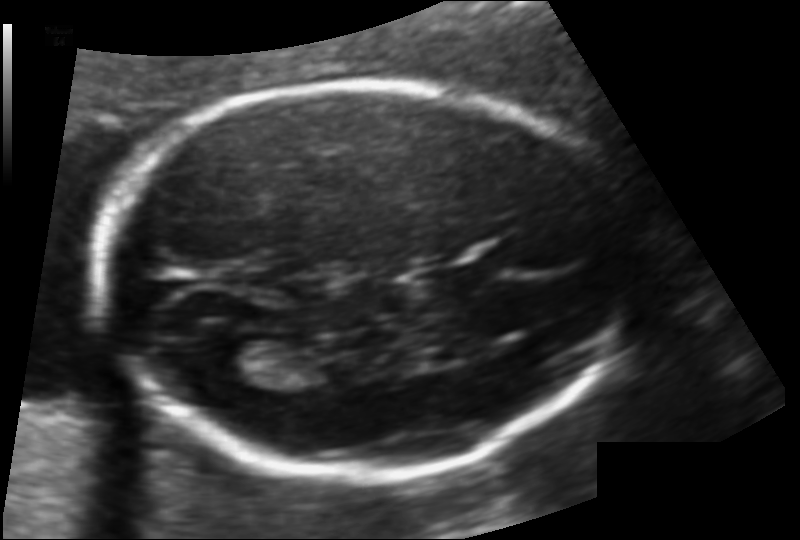
In this fetal head ultrasound, give bounding boxes for the head outline, cavum septum pellucidum (CSP), and lateral ventricle (LV), where visible. Image width: 93.3 mm.

Head: [98,81,621,477]
CSP: [430,258,490,301]
Lateral ventricle: [200,339,280,379]